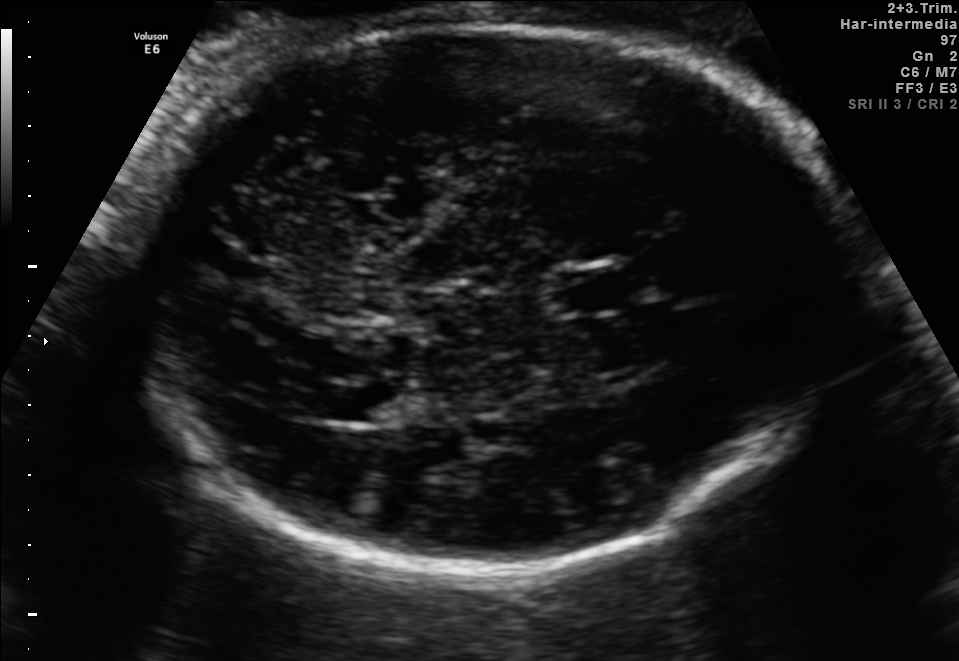
Fetal brain, trans-thalamic plane. Where is the cavum septum pellucidum?

CSP bounding box: [555,264,633,312]